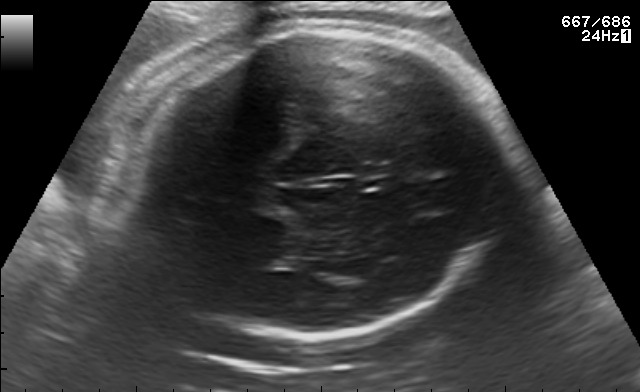
Fetal brain, trans-thalamic plane. Give [x1,y1,x2,y2] bounding boxes for each visible structure among: fetal head, CSP, LV.

Head: [119,26,508,336]